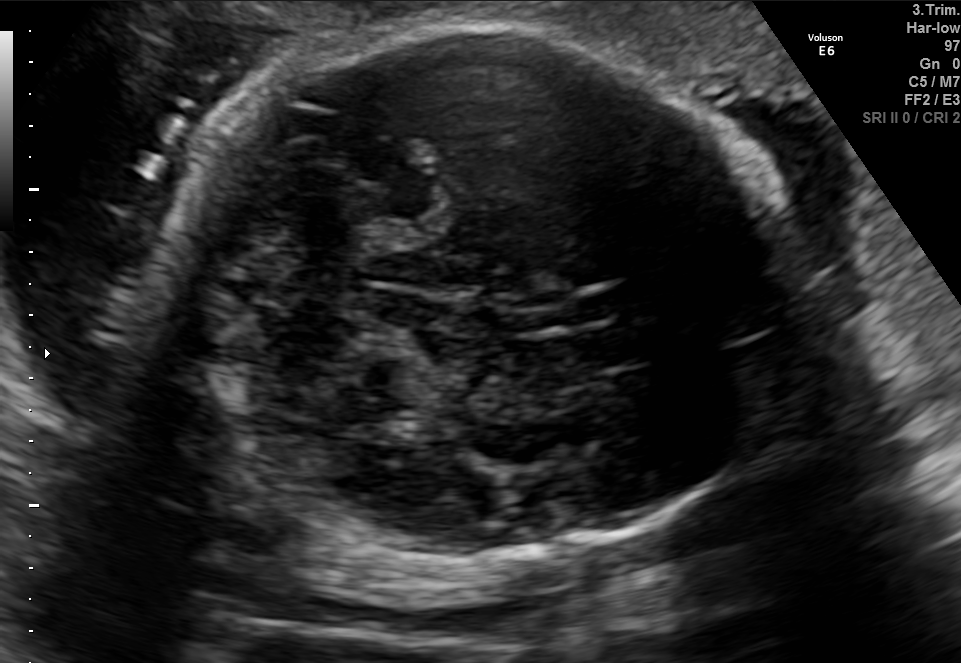
Fetal brain, trans-cerebellum plane. Where is the fetal head?

Head bounding box: [162,26,795,561]